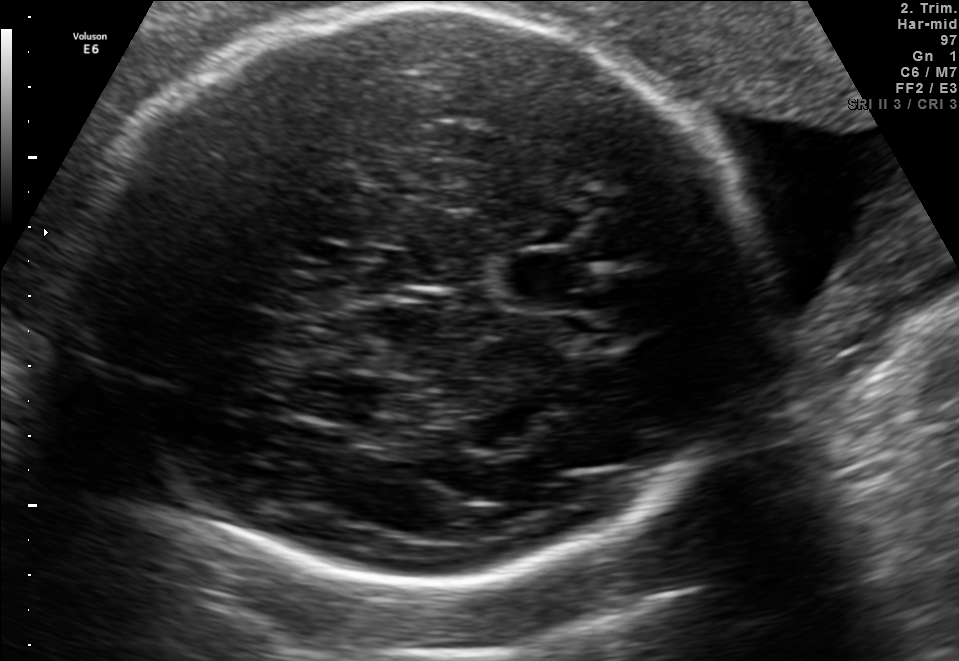
Fetal brain, trans-thalamic plane. Locate the fetal head and, if visible, the cavum septum pellucidum (CSP) and lateral ventricle (LV). Give bounding boxes as [x1,y1,x2,y2].

Head: [63,9,752,588]
CSP: [502,251,597,310]